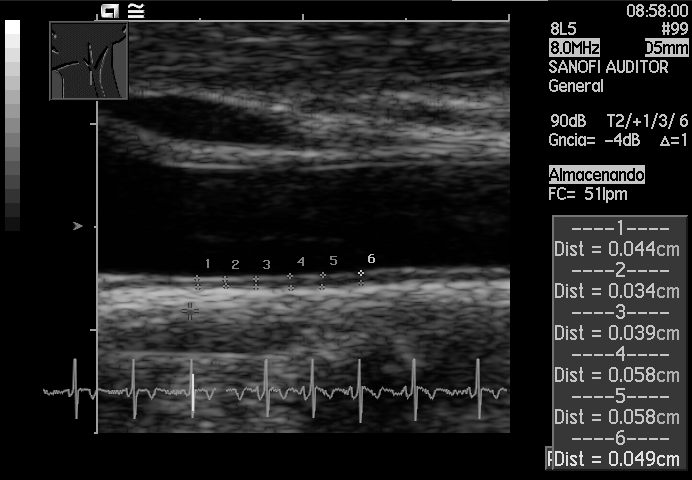
Which standard ultrasound plane is shown: fetal abdomen, fetal brain, fetal femur, fetal thorax, maternal cervix, or other? If it's fetal brain and one of the three standard brain planes (trans-thalamic, trans-cerebellum, trans-ventricular), name which.

Other